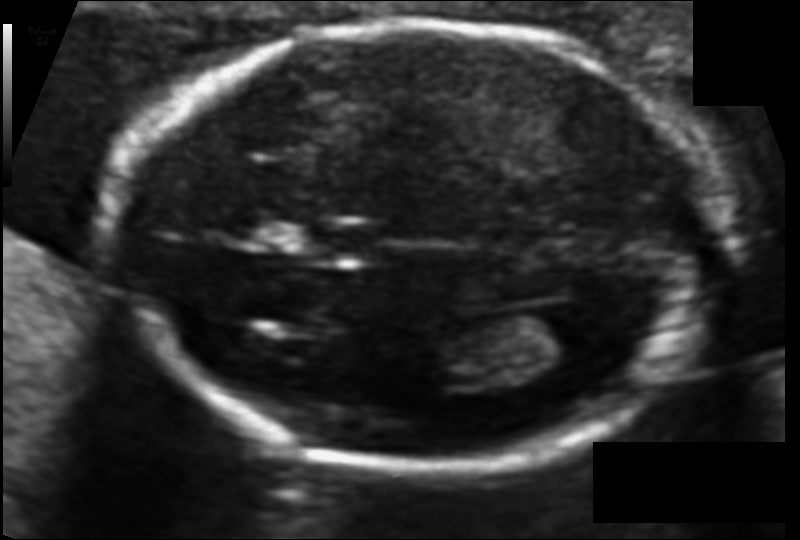
In this fetal head ultrasound, give bounding boxes for the head outline, cavum septum pellucidum (CSP), and lateral ventricle (LV), where visible. Image width: 75.0 mm.

Head: [124,23,717,466]
CSP: [312,224,385,259]
Lateral ventricle: [513,294,604,369]